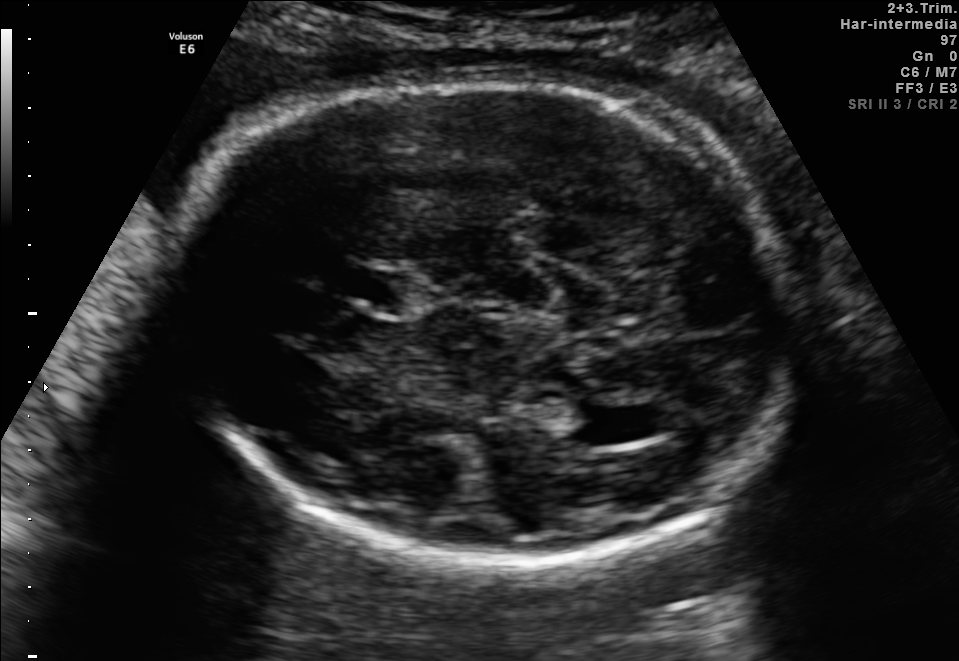
Classify this ultrasound image as one of these — fetal abdomen, fetal brain, fetal femur, fetal thorax, maternal cervix, or other. If it's fetal brain and one of the three standard brain planes (trans-thalamic, trans-cerebellum, trans-ventricular), name which.

Fetal brain (trans-ventricular plane)